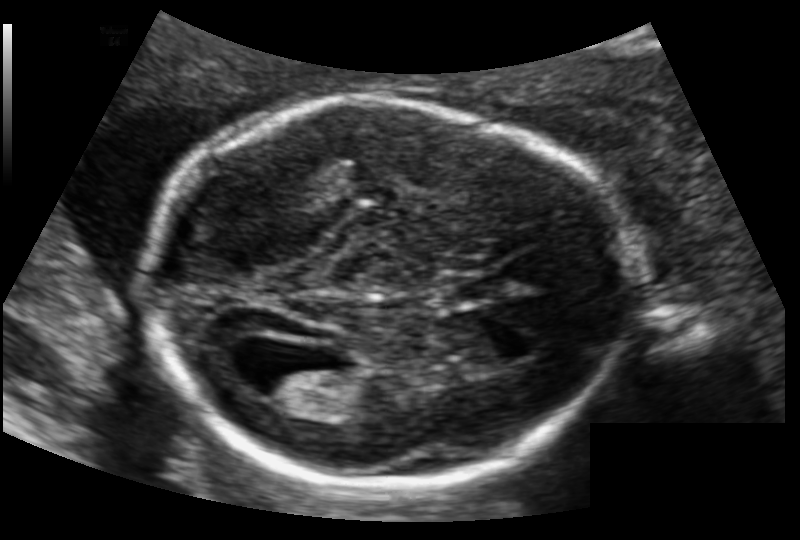
Fetal head ultrasound. Image width: 100.7 mm. Locate the lateral ventricle.

Lateral ventricle: [242,345,327,415]